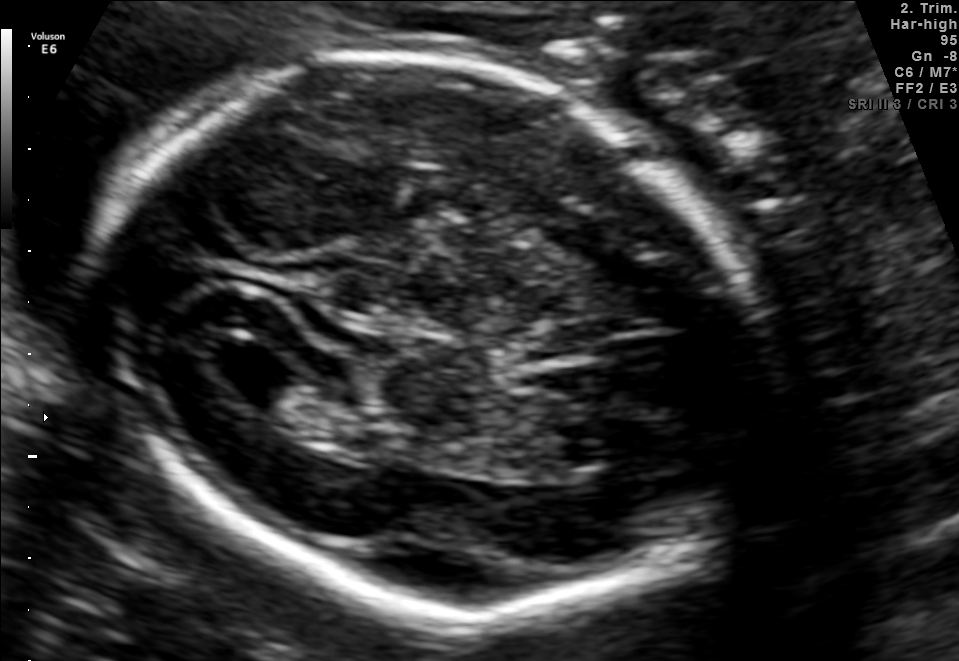
Fetal brain, trans-ventricular plane. Give [x1,y1,x2,y2] bounding boxes for each visible structure among: fetal head, CSP, LV.

Head: [71,37,788,634]
Lateral ventricle: [200,320,306,420]